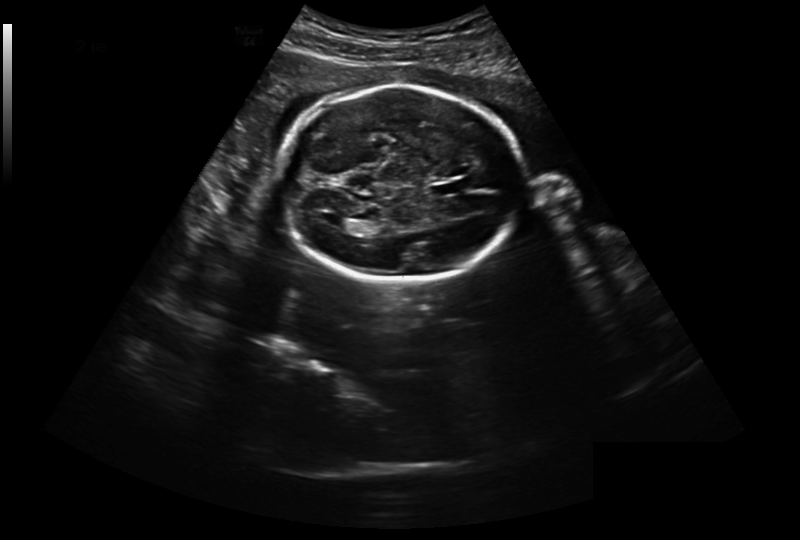
Fetal head ultrasound. Image width: 241.1 mm. Locate the fetal head and, if visible, the cavum septum pellucidum (CSP) and lateral ventricle (LV). Give bounding boxes as [x1,y1,x2,y2].

Head: [279,86,525,281]
CSP: [431,178,466,198]
Lateral ventricle: [324,212,351,233]